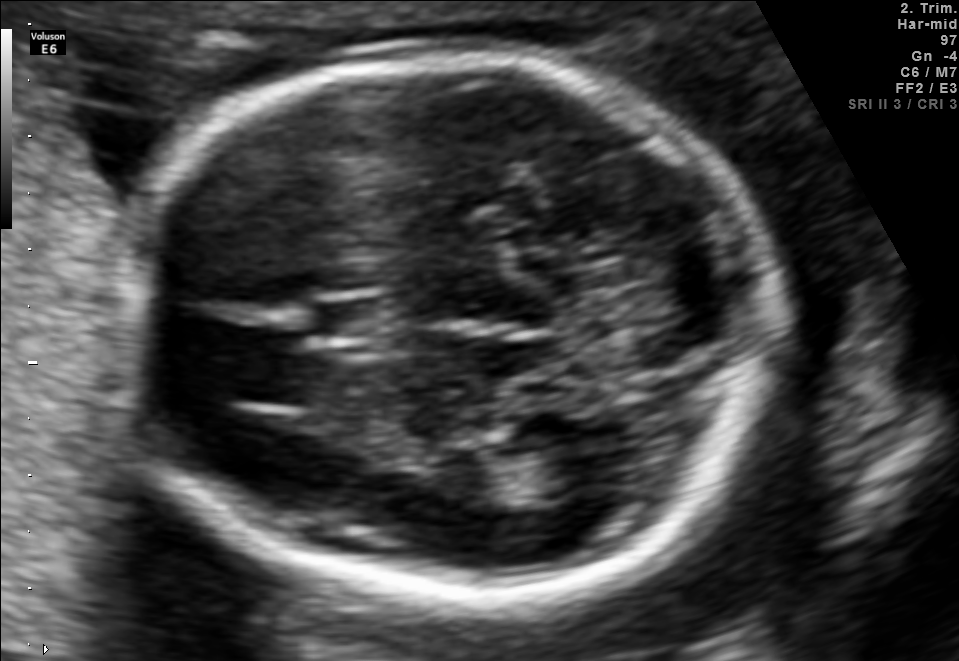
In this fetal brain, trans-thalamic plane, give the bounding box of the fetal head.

[110,53,779,586]